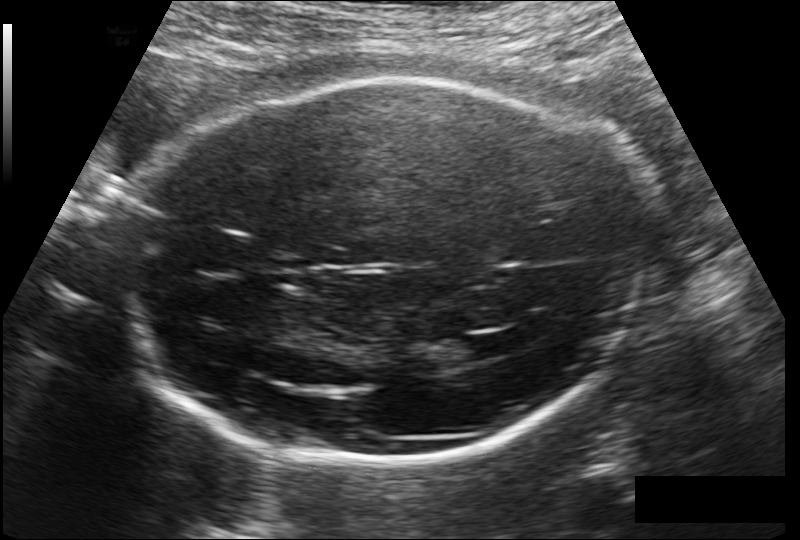
Fetal head ultrasound. Image width: 142.1 mm. Locate the fetal head.

Head: [125,80,647,465]